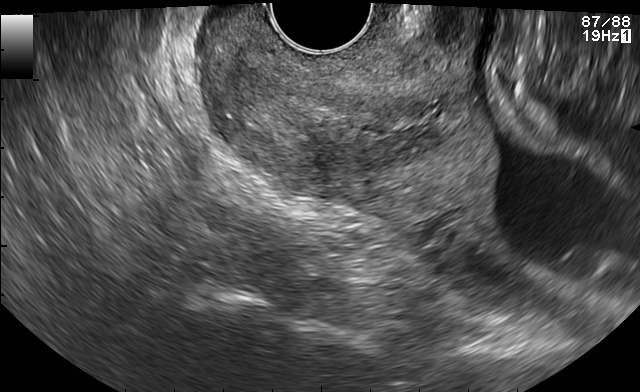
Identify the standard plane in this ultrasound image: fetal abdomen, fetal brain, fetal femur, fetal thorax, maternal cervix, or other. If it's fetal brain and one of the three standard brain planes (trans-thalamic, trans-cerebellum, trans-ventricular), name which.

Maternal cervix